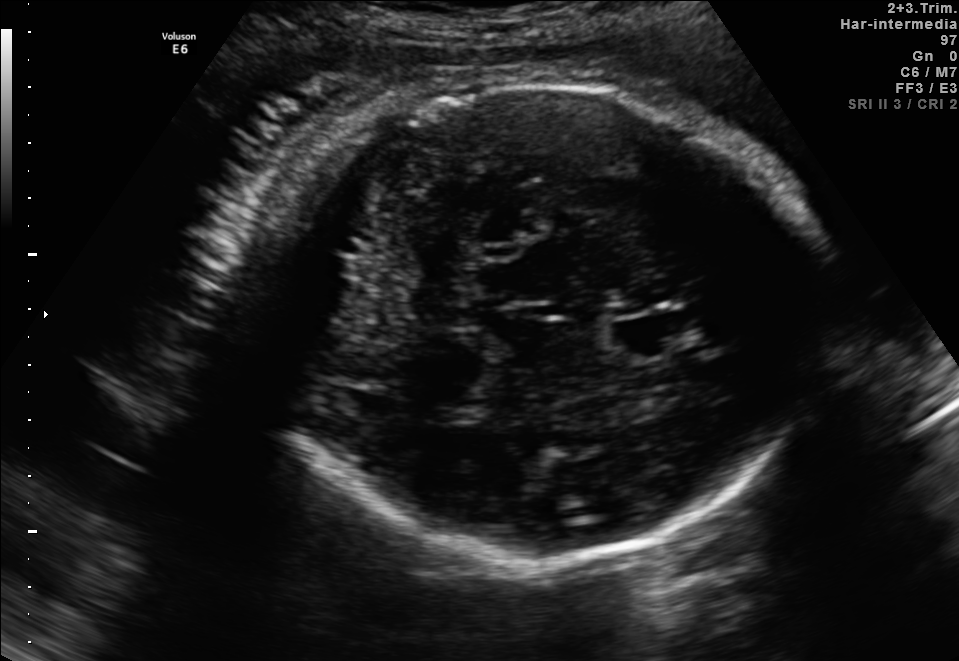
Fetal brain, trans-thalamic plane. Where is the cavum septum pellucidum?

CSP bounding box: [611,310,693,359]